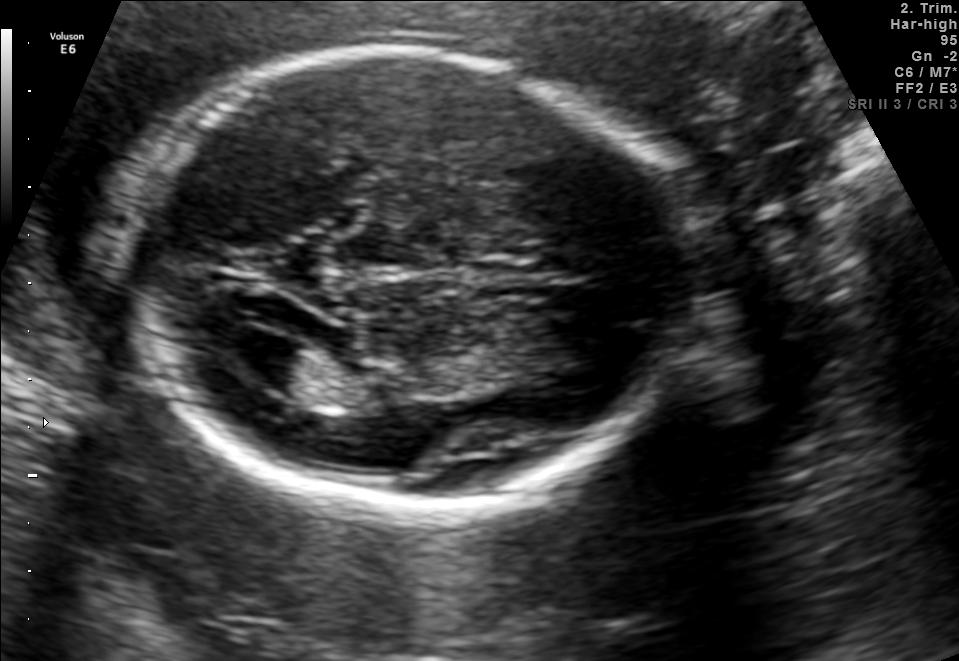
In this fetal brain, trans-ventricular plane, give the bounding box of the fetal head.

[115,40,704,521]